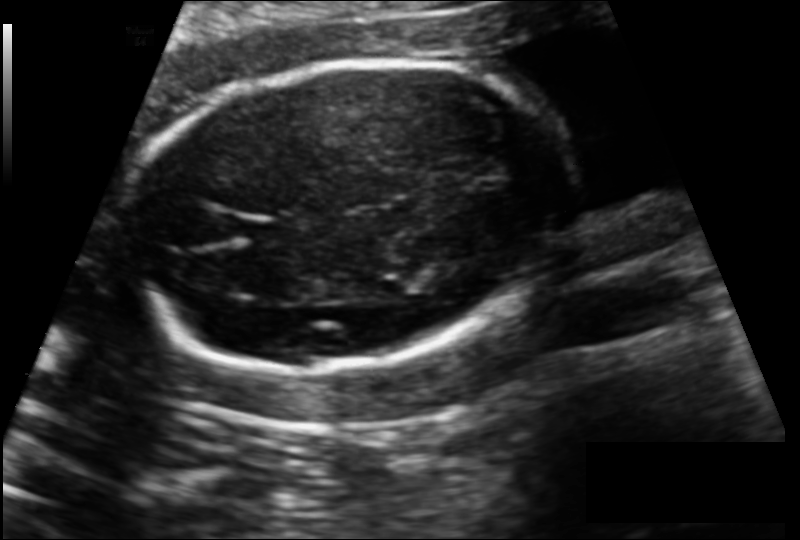
Fetal head ultrasound. Image width: 111.1 mm. Where is the fetal head?

Head bounding box: [124,59,569,370]